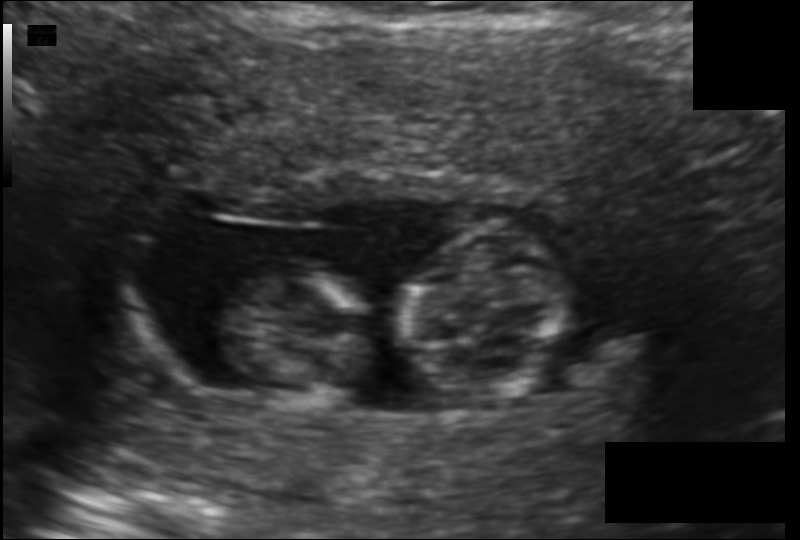
Fetal head ultrasound. Image width: 95.3 mm. Locate the fetal head.

Head: [395,221,571,404]